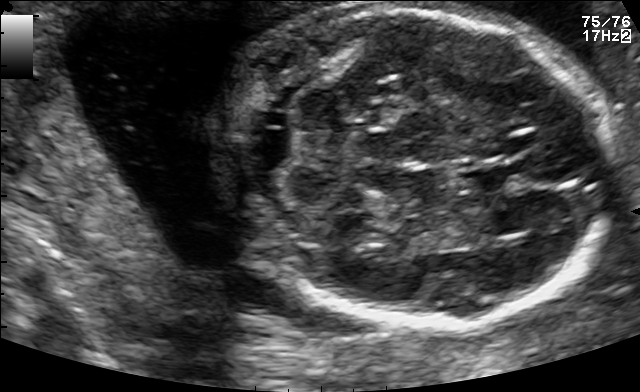
Fetal brain, trans-cerebellum plane. Give [x1,y1,x2,y2] bounding boxes for each visible structure among: fetal head, CSP, LV.

Head: [219,5,617,328]